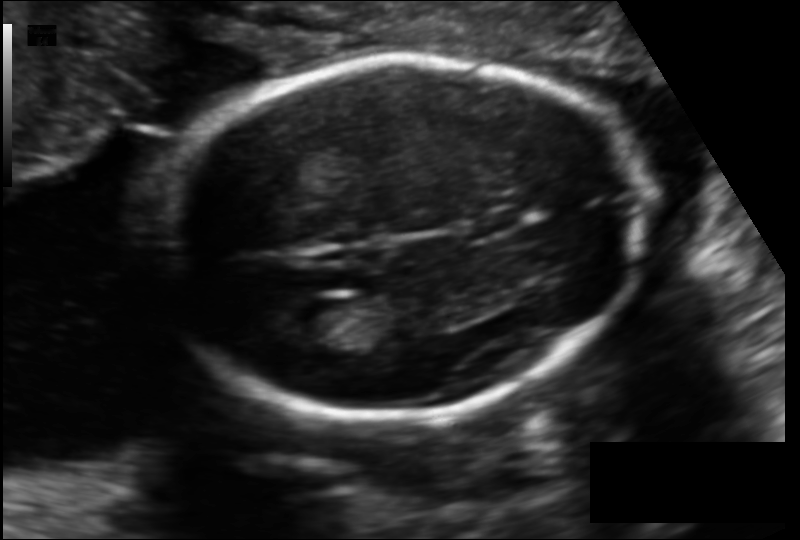
Estimate the fetal head circumference from this 2D ultrasound. Image width: 102.8 mm.

Head circumference: 176.3 mm.